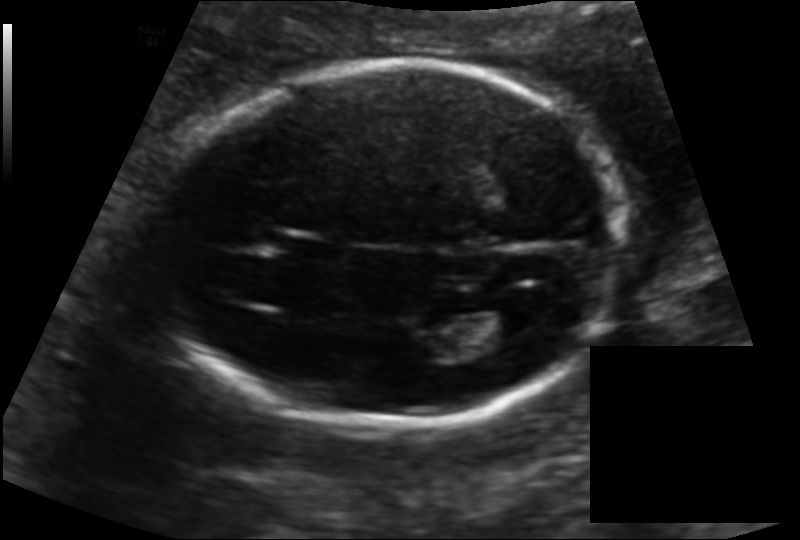
In this fetal head ultrasound, give bounding boxes for the head outline, cavum septum pellucidum (CSP), and lateral ventricle (LV), where visible. Image width: 110.8 mm.

Head: [163,64,619,426]
CSP: [266,227,336,266]
Lateral ventricle: [457,287,544,352]